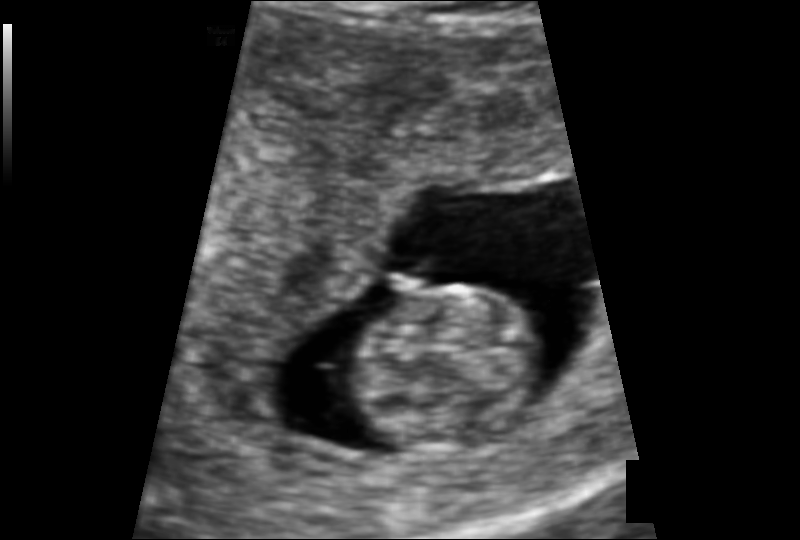
Measure the fetal head circumference shown in this ultrasound image. Image width: 87.5 mm.

Head circumference: 62.8 mm.